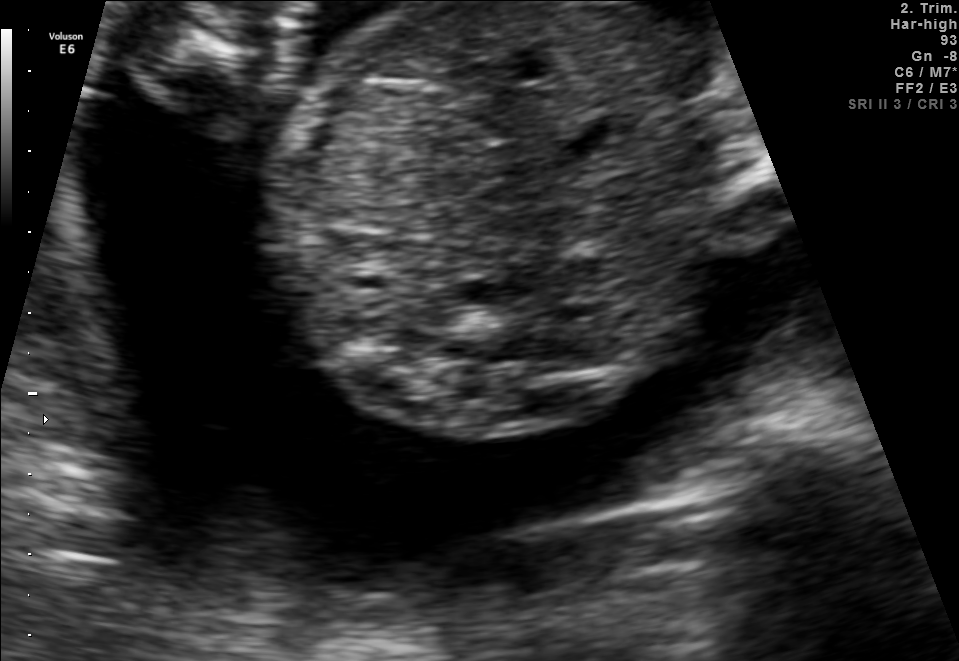
Classify this ultrasound image as one of these — fetal abdomen, fetal brain, fetal femur, fetal thorax, maternal cervix, or other. If it's fetal brain and one of the three standard brain planes (trans-thalamic, trans-cerebellum, trans-ventricular), name which.

Other